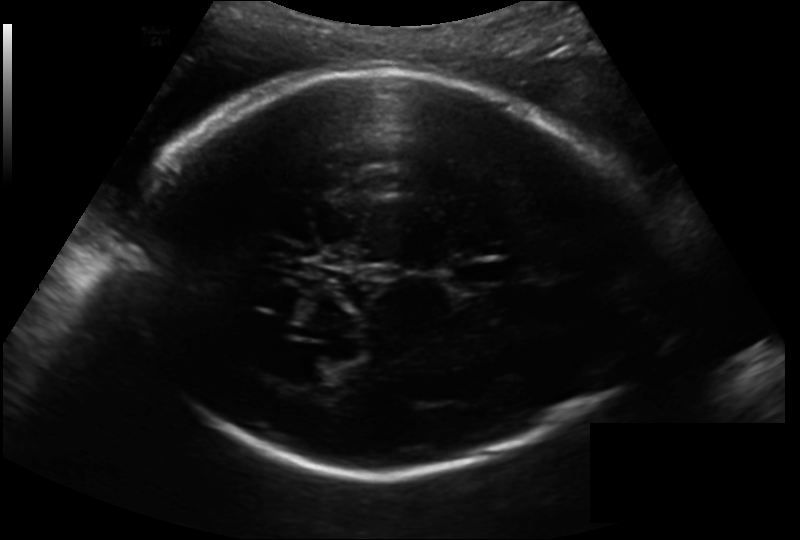
Fetal head ultrasound. Image width: 154.5 mm. Where is the cavum septum pellucidum?

CSP bounding box: [447,256,510,291]